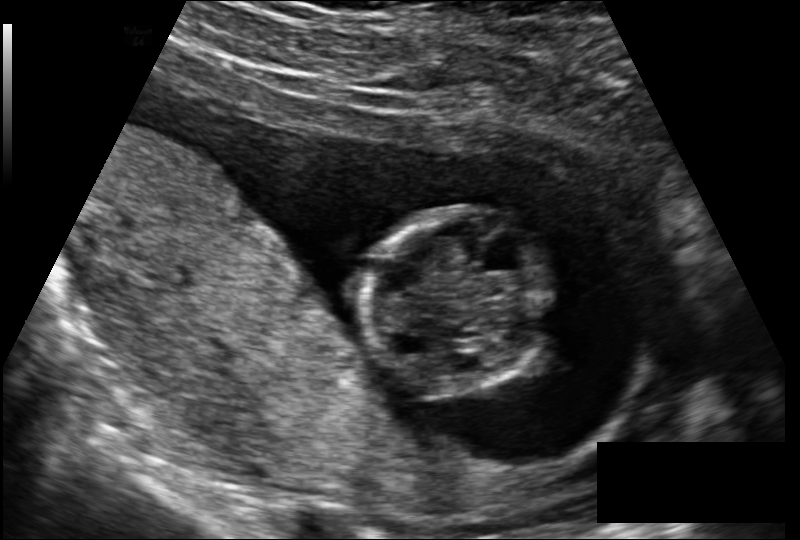
Measure the fetal head circumference shown in this ultrasound image. Image width: 105.1 mm.

Head circumference: 82.3 mm.